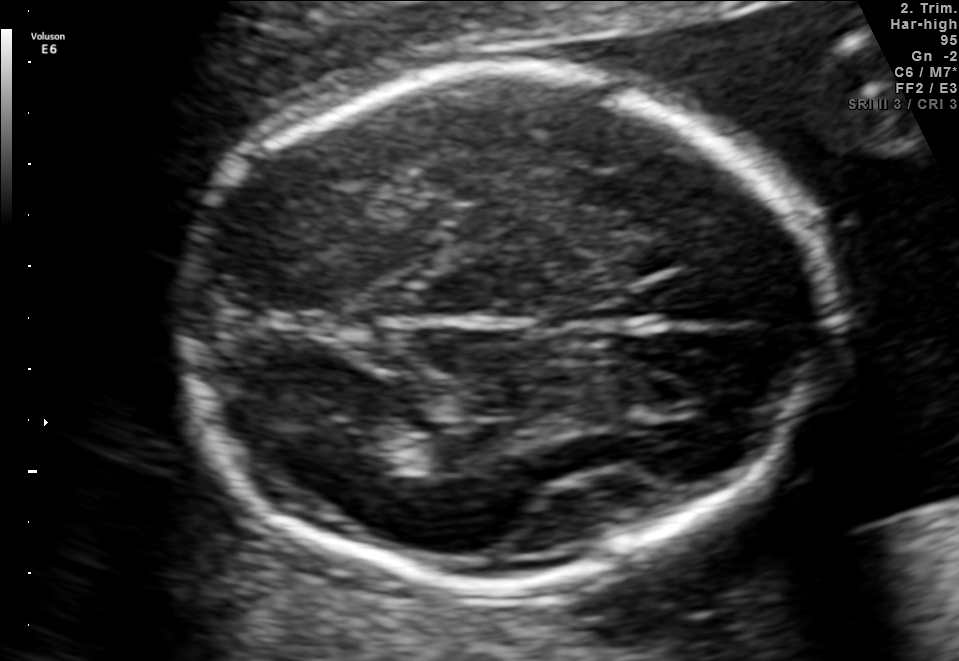
Fetal brain, trans-thalamic plane. Where is the lateral ventricle?

Lateral ventricle bounding box: [328,423,441,473]